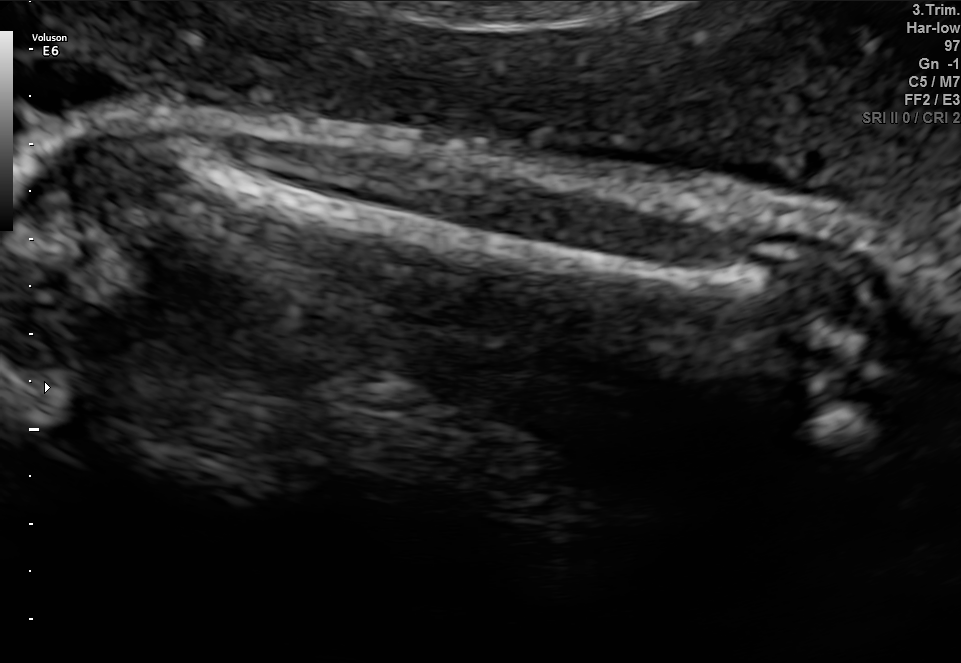
Identify the standard plane in this ultrasound image: fetal abdomen, fetal brain, fetal femur, fetal thorax, maternal cervix, or other. If it's fetal brain and one of the three standard brain planes (trans-thalamic, trans-cerebellum, trans-ventricular), name which.

Fetal femur